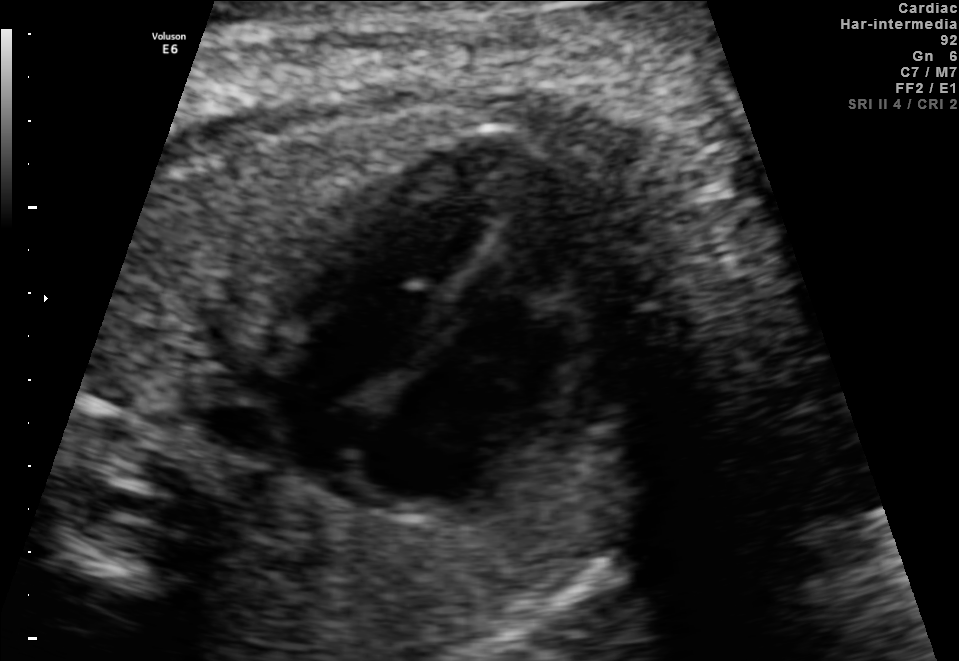
Classify this ultrasound image as one of these — fetal abdomen, fetal brain, fetal femur, fetal thorax, maternal cervix, or other. If it's fetal brain and one of the three standard brain planes (trans-thalamic, trans-cerebellum, trans-ventricular), name which.

Fetal thorax